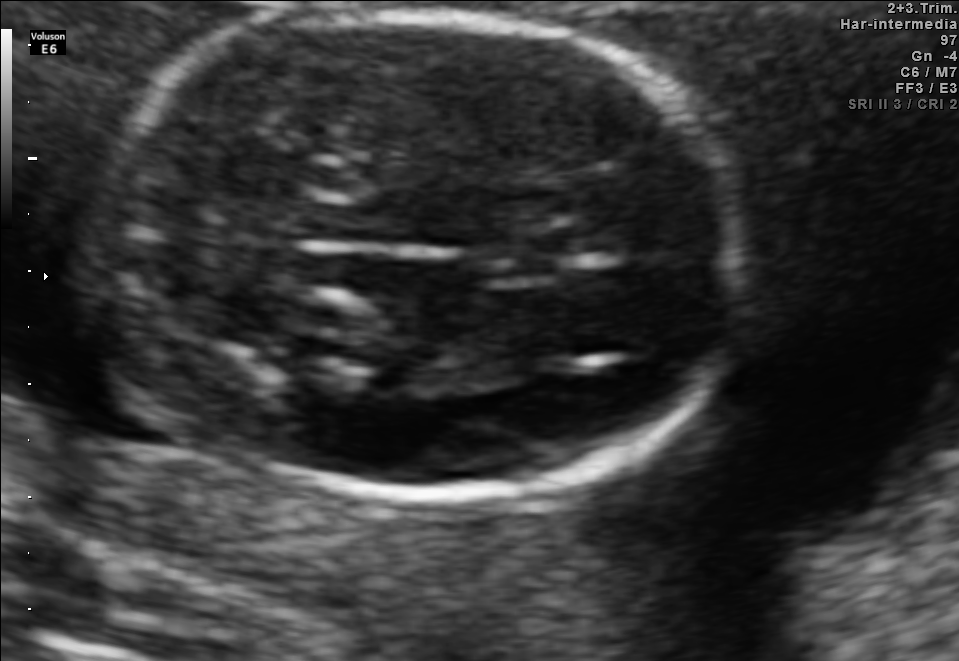
Fetal brain, trans-thalamic plane. Locate the fetal head and, if visible, the cavum septum pellucidum (CSP) and lateral ventricle (LV). Give bounding boxes as [x1,y1,x2,y2].

Head: [99,13,748,496]
CSP: [532,223,616,258]
Lateral ventricle: [246,293,382,365]